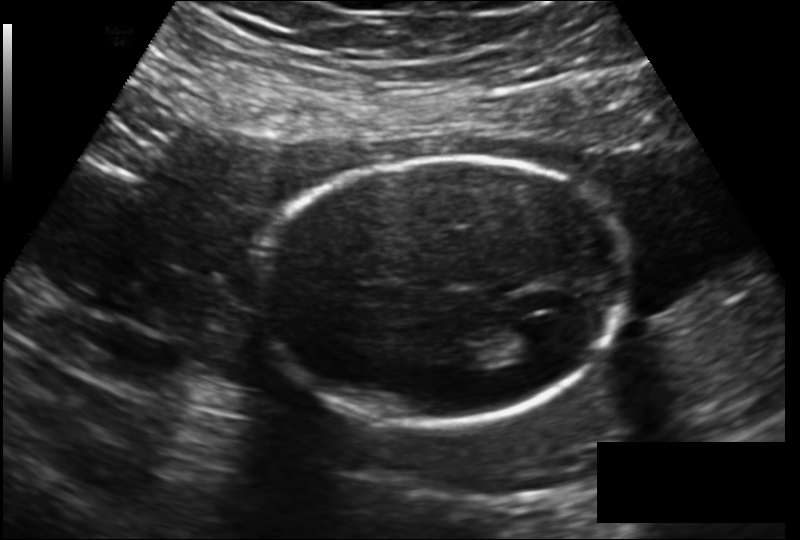
What is the fetal head circumference? Image width is 137.8 mm.

178.6 mm